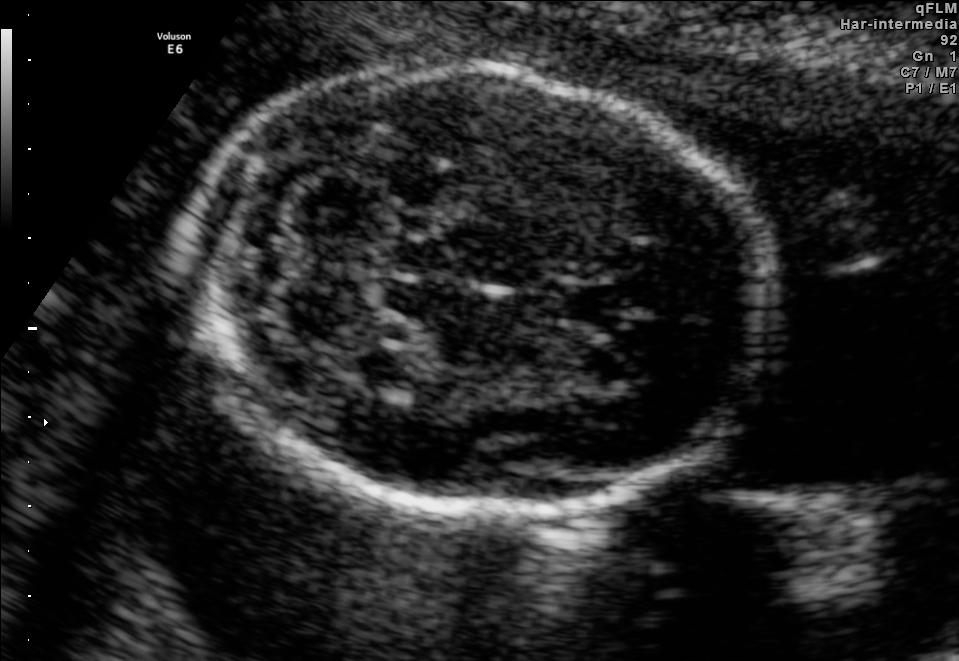
Fetal brain, trans-cerebellum plane. Where is the cavum septum pellucidum?

CSP bounding box: [544,279,621,329]